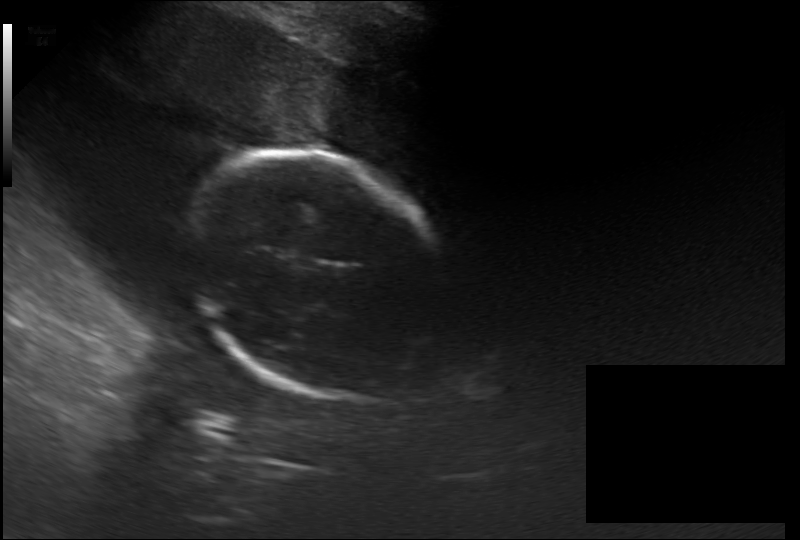
Estimate the fetal head circumference from this 2D ultrasound.

Head circumference: 217.9 mm (image width 211.0 mm).